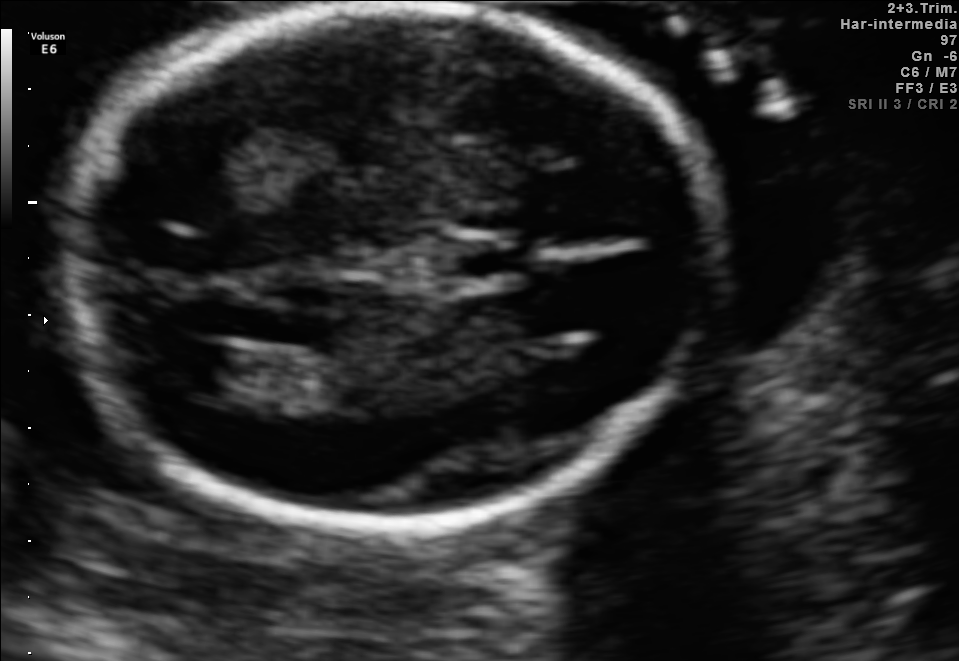
In this fetal brain, trans-ventricular plane, give bounding boxes for the head outline, cavum septum pellucidum (CSP), and lateral ventricle (LV), where visible.

Head: [59,7,718,536]
CSP: [448,243,521,275]
Lateral ventricle: [154,331,243,401]